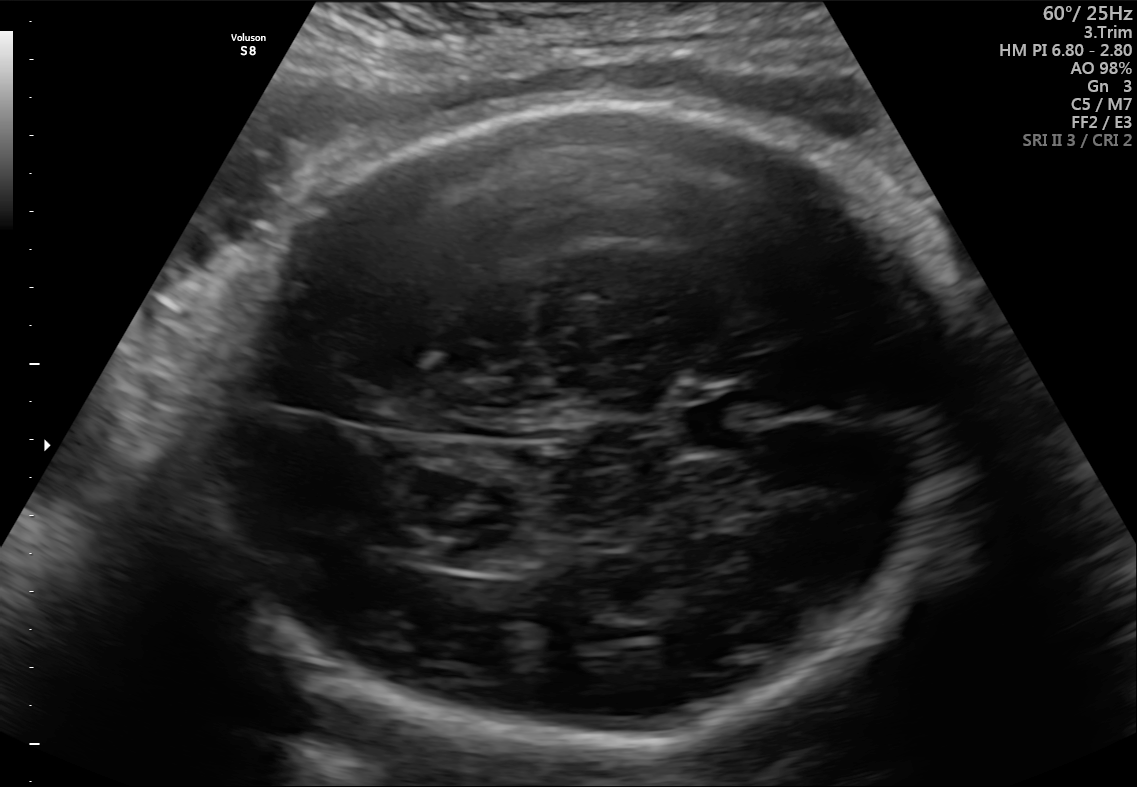
Fetal brain, trans-thalamic plane. Locate the fetal head and, if visible, the cavum septum pellucidum (CSP) and lateral ventricle (LV). Give bounding boxes as [x1,y1,x2,y2].

Head: [183,102,964,756]
CSP: [678,394,761,455]
Lateral ventricle: [426,540,515,575]